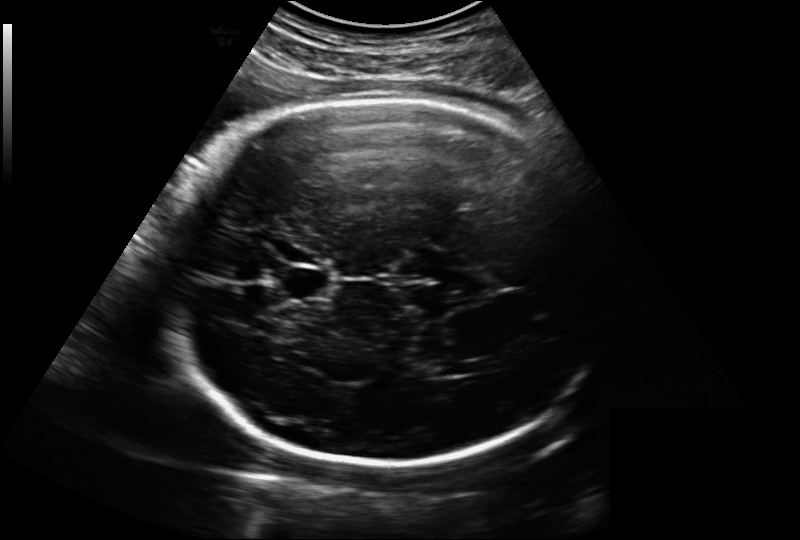
Estimate the fetal head circumference from this 2D ultrasound.

Head circumference: 291.4 mm (image width 176.5 mm).